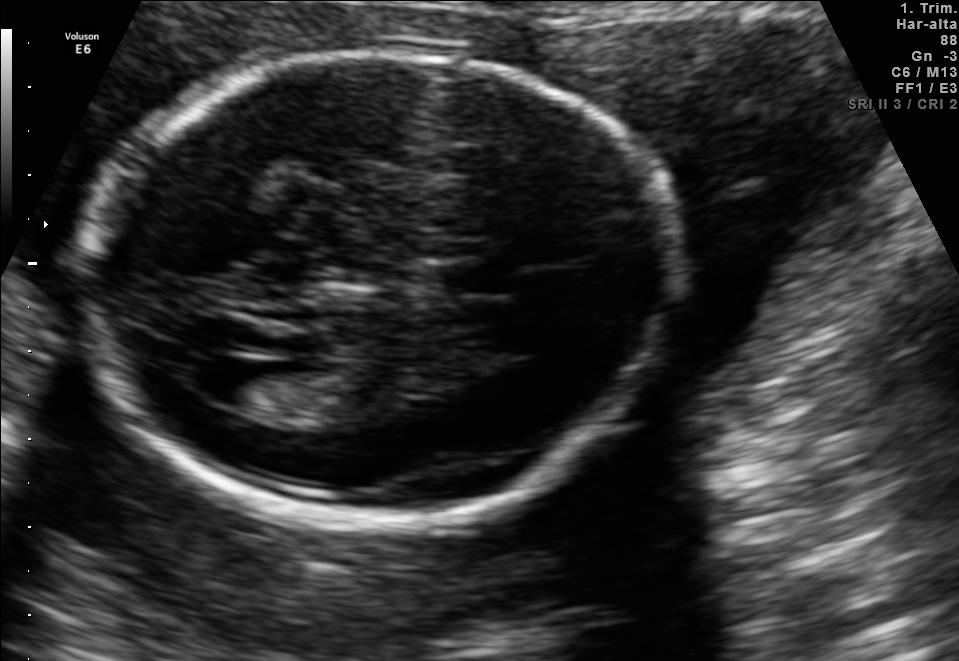
In this fetal brain, trans-ventricular plane, give the bounding box of the cavum septum pellucidum.

[433,257,526,299]